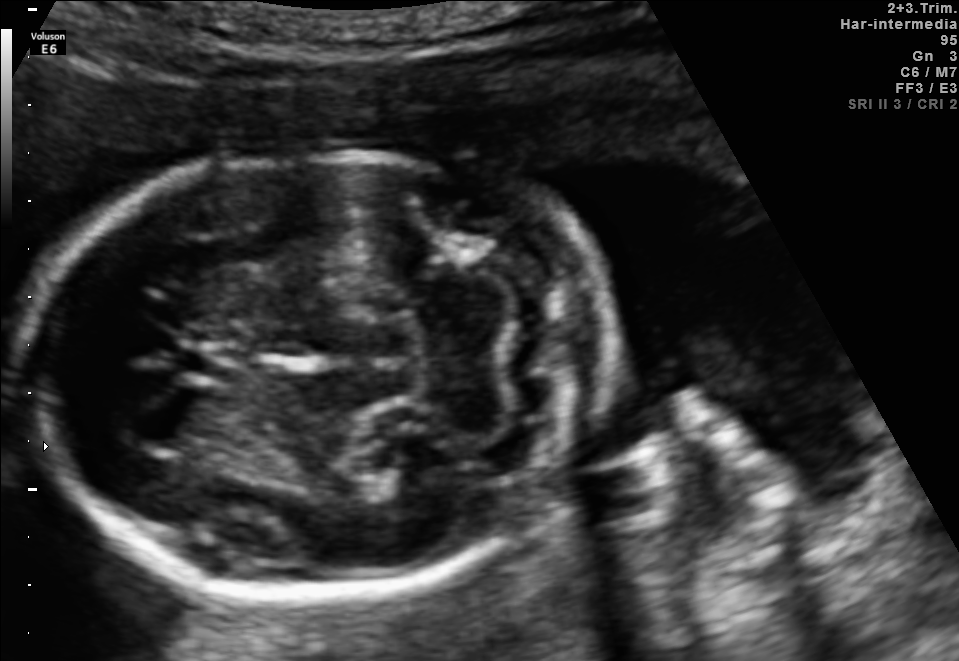
Fetal brain, trans-cerebellum plane. Give [x1,y1,x2,y2] bounding boxes for each visible structure among: fetal head, CSP, LV.

Head: [22,153,613,594]
CSP: [177,342,243,385]